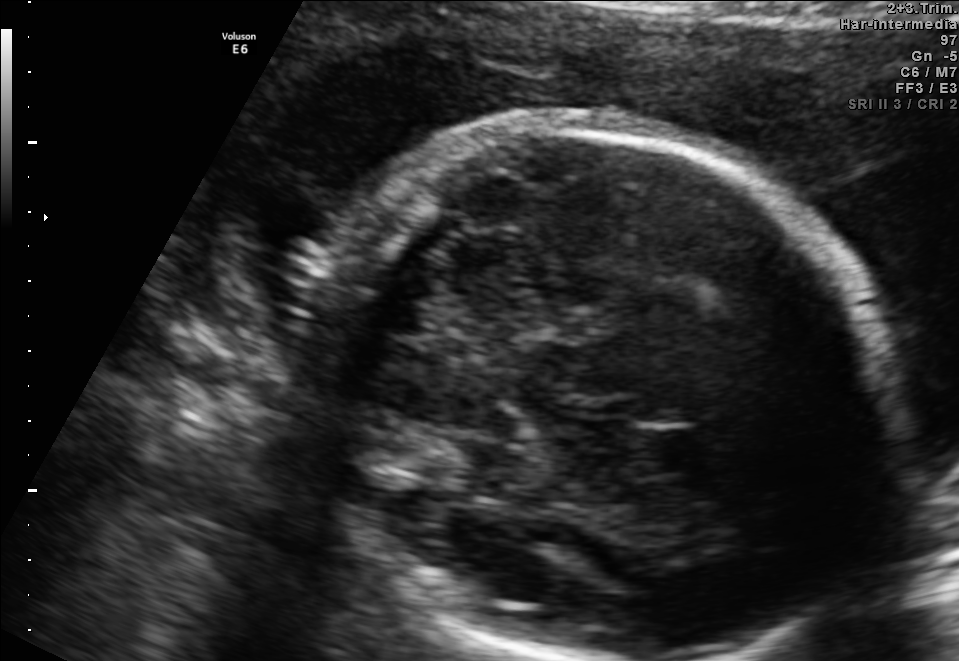
In this fetal brain, trans-thalamic plane, give the bounding box of the fetal head.

[304,120,891,657]